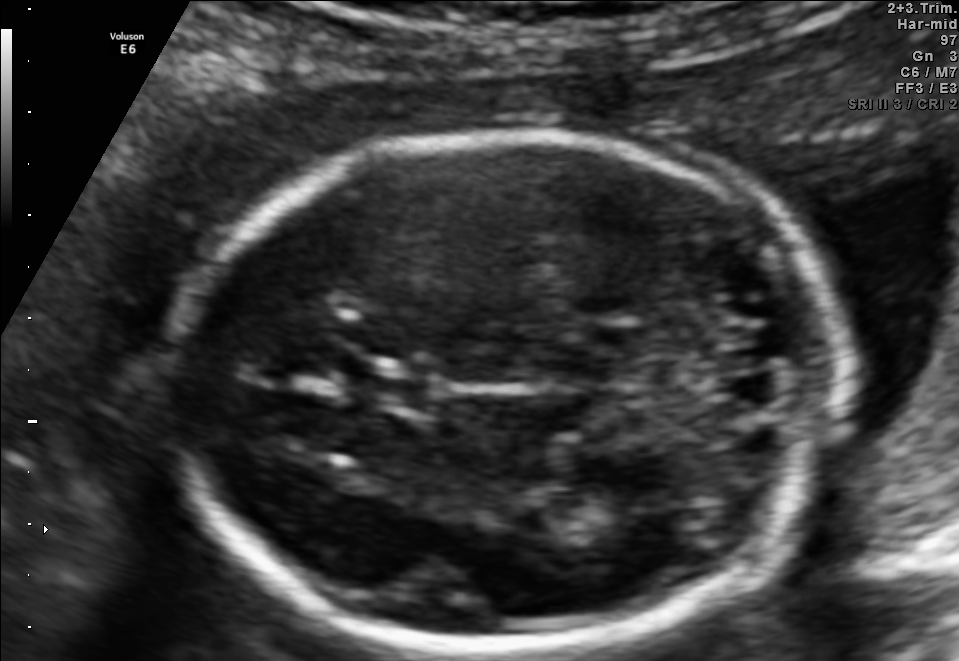
In this fetal brain, trans-thalamic plane, give bounding boxes for the head outline, cavum septum pellucidum (CSP), and lateral ventricle (LV), where visible.

Head: [168,135,849,648]
CSP: [353,366,438,413]